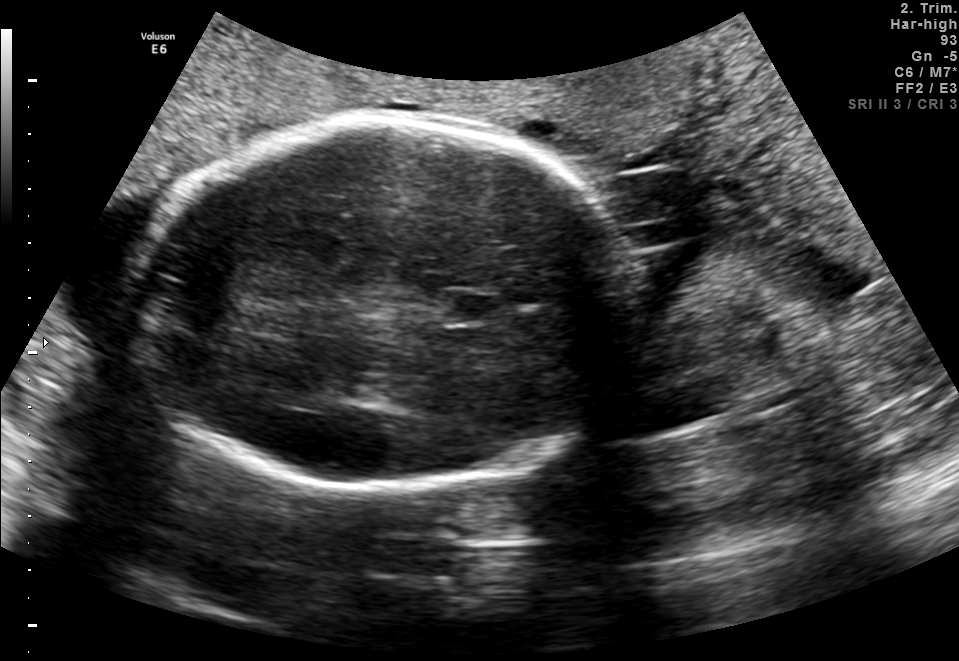
Fetal brain, trans-thalamic plane. Locate the cavum septum pellucidum.

CSP: [444,295,498,322]